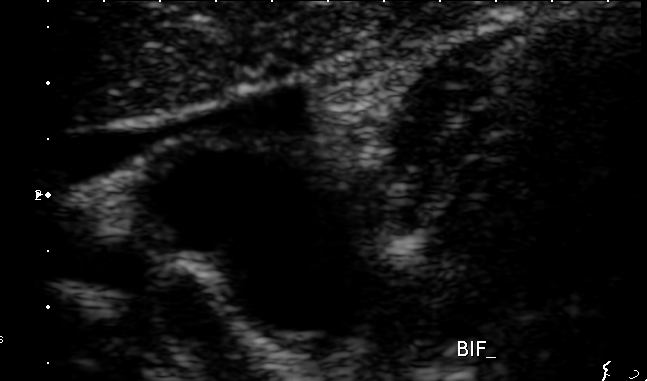
This is a 2D ultrasound frame. Does it show fetal abdomen, fetal brain, fetal femur, fetal thorax, maternal cervix, or other? If it's fetal brain and one of the three standard brain planes (trans-thalamic, trans-cerebellum, trans-ventricular), name which.

Other